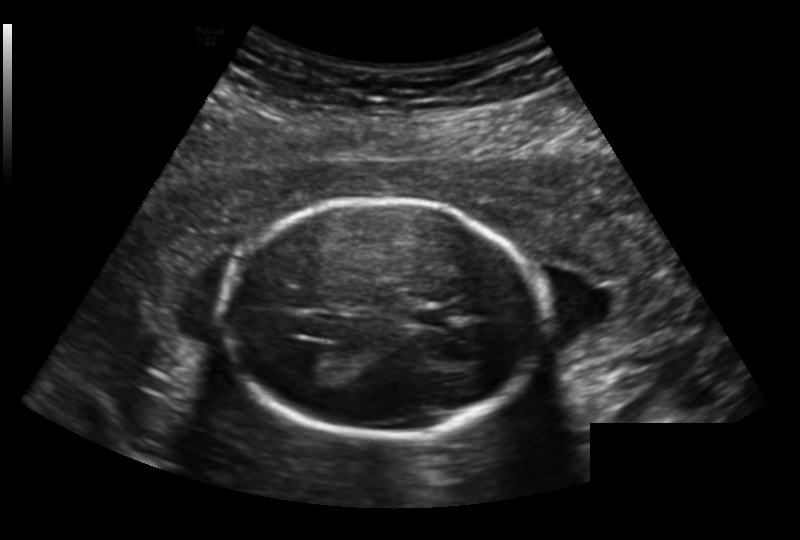
Estimate the fetal head circumference from this 2D ultrasound. Image width: 152.4 mm.

Head circumference: 176.7 mm.